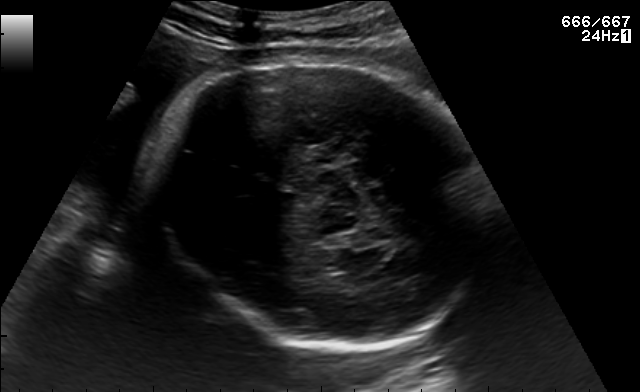
Classify this ultrasound image as one of these — fetal abdomen, fetal brain, fetal femur, fetal thorax, maternal cervix, or other. If it's fetal brain and one of the three standard brain planes (trans-thalamic, trans-cerebellum, trans-ventricular), name which.

Fetal brain (trans-thalamic plane)